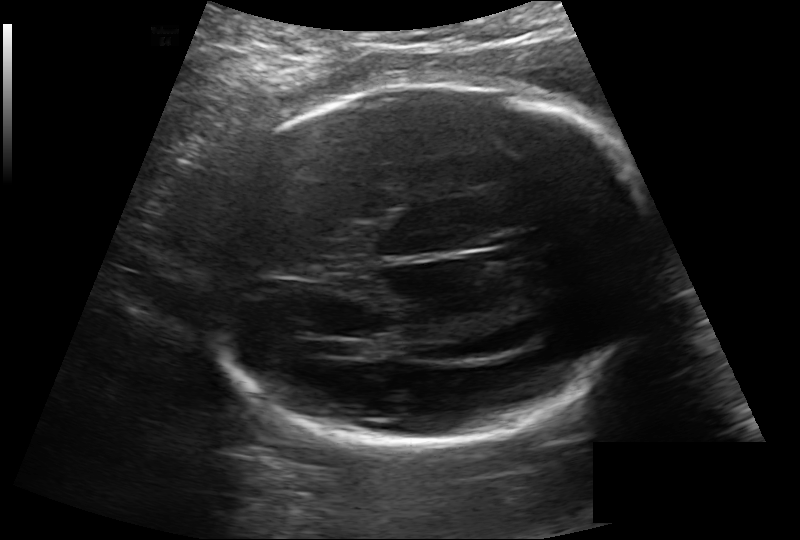
Measure the fetal head circumference shown in this ultrasound image. Image width: 151.0 mm.

Head circumference: 247.1 mm.